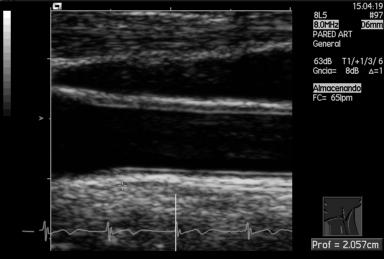
Identify the standard plane in this ultrasound image: fetal abdomen, fetal brain, fetal femur, fetal thorax, maternal cervix, or other. If it's fetal brain and one of the three standard brain planes (trans-thalamic, trans-cerebellum, trans-ventricular), name which.

Other